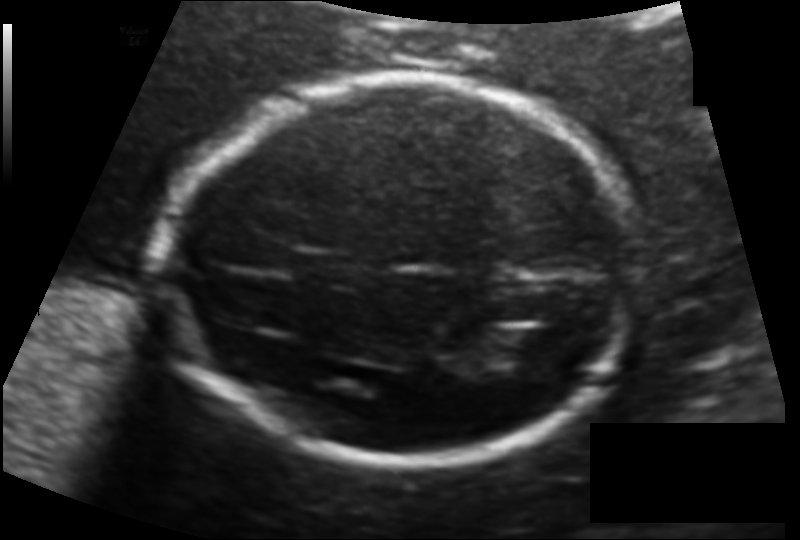
Estimate the fetal head circumference from this 2D ultrasound.

Head circumference: 171.9 mm (image width 98.0 mm).